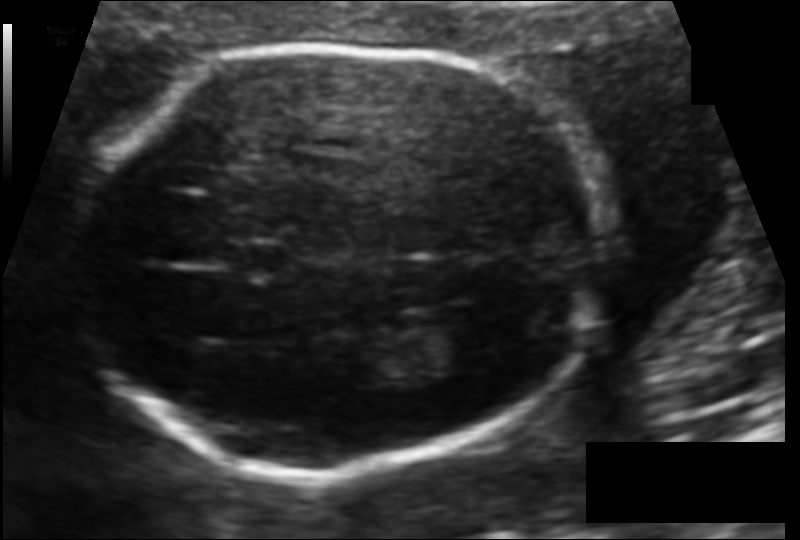
Fetal head ultrasound. Image width: 86.3 mm. Locate the cavum septum pellucidum.

CSP: [230,244,293,277]